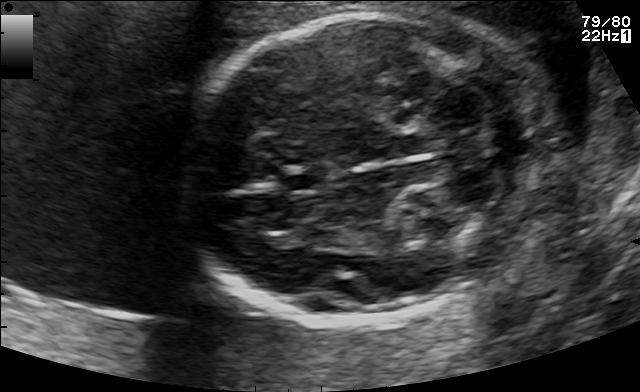
Classify this ultrasound image as one of these — fetal abdomen, fetal brain, fetal femur, fetal thorax, maternal cervix, or other. If it's fetal brain and one of the three standard brain planes (trans-thalamic, trans-cerebellum, trans-ventricular), name which.

Fetal brain (trans-cerebellum plane)